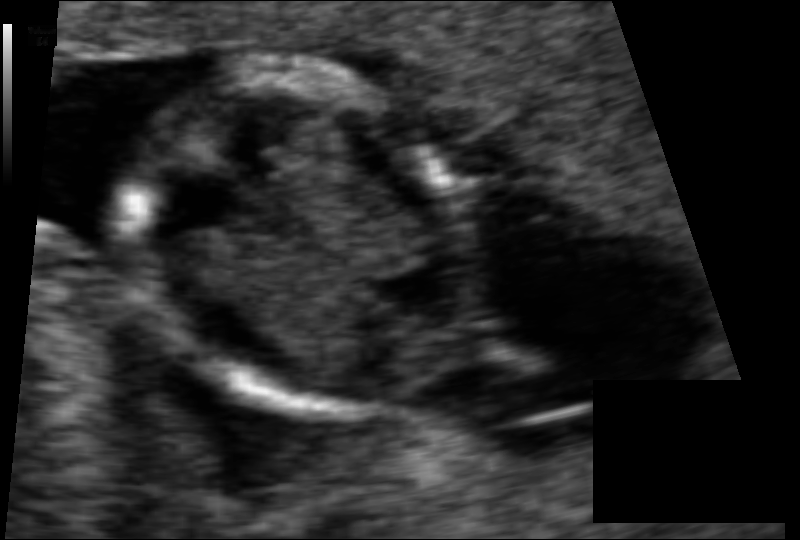
Fetal head ultrasound. Image width: 52.2 mm. Locate the fetal head and, if visible, the cavum septum pellucidum (CSP) and lateral ventricle (LV). Give bounding boxes as [x1,y1,x2,y2].

Head: [126,72,481,421]